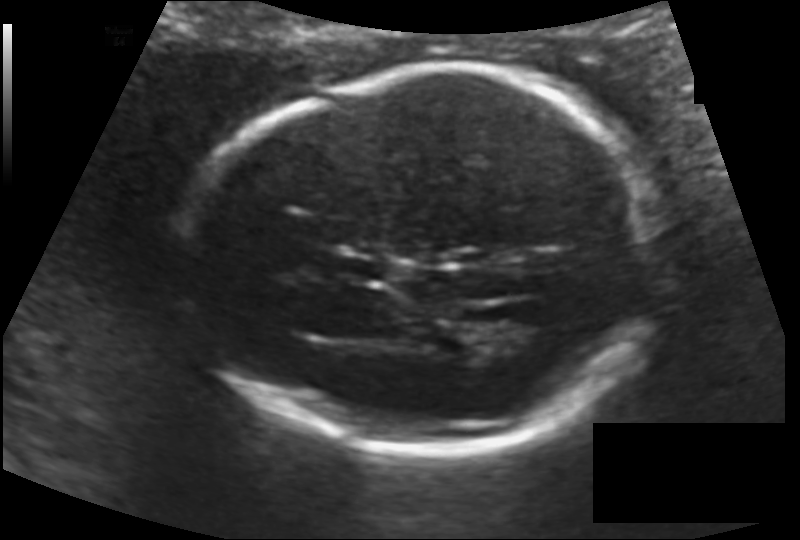
Fetal head ultrasound. Image width: 102.3 mm. Locate the lateral ventricle.

Lateral ventricle: [483,308,552,359]